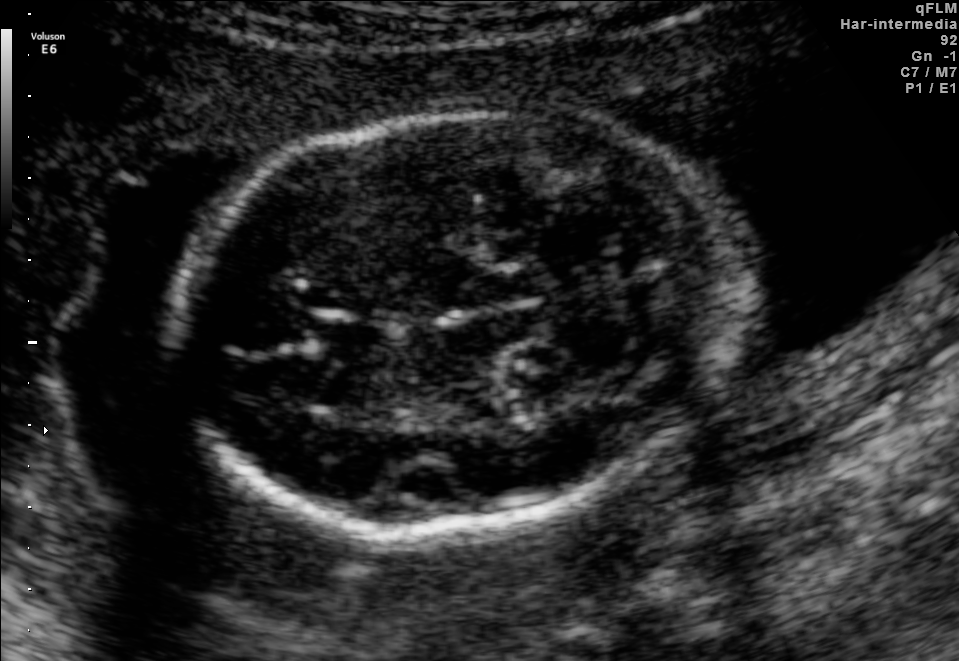
Fetal brain, trans-cerebellum plane. Locate the fetal head.

Head: [174,108,737,531]